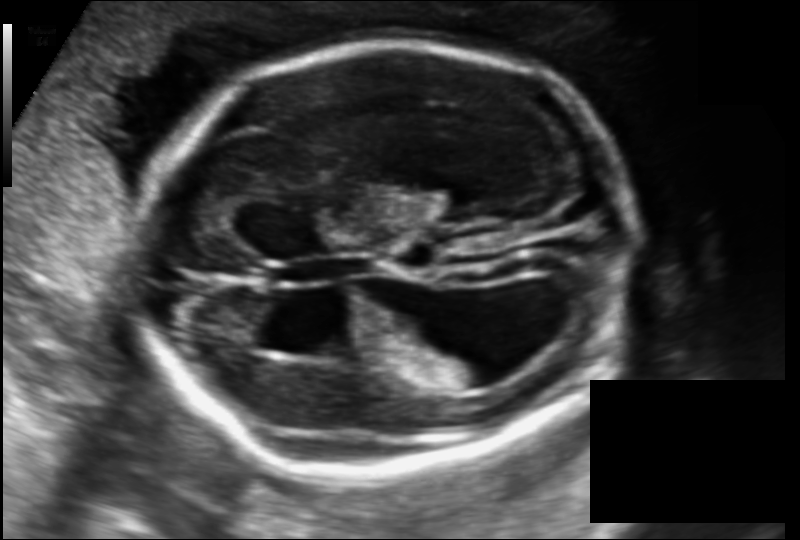
From this fetal ultrasound, estimate the head circumference (image width 112.8 mm).

Head circumference: 213.5 mm.